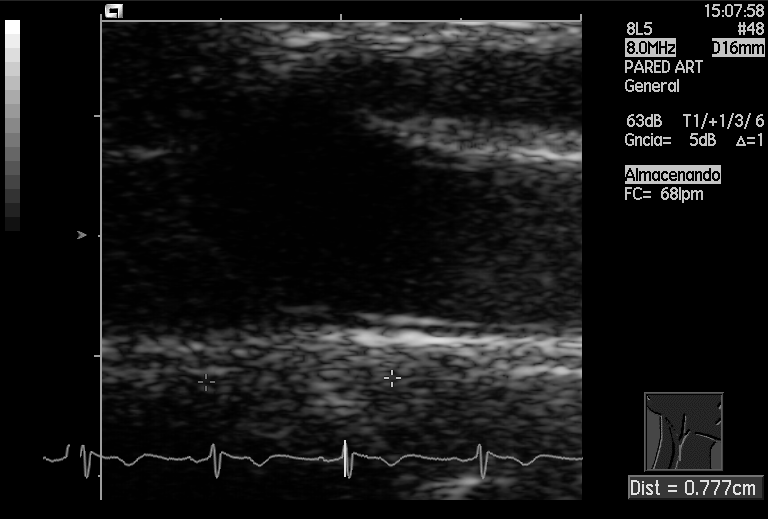
Which standard ultrasound plane is shown: fetal abdomen, fetal brain, fetal femur, fetal thorax, maternal cervix, or other? If it's fetal brain and one of the three standard brain planes (trans-thalamic, trans-cerebellum, trans-ventricular), name which.

Other